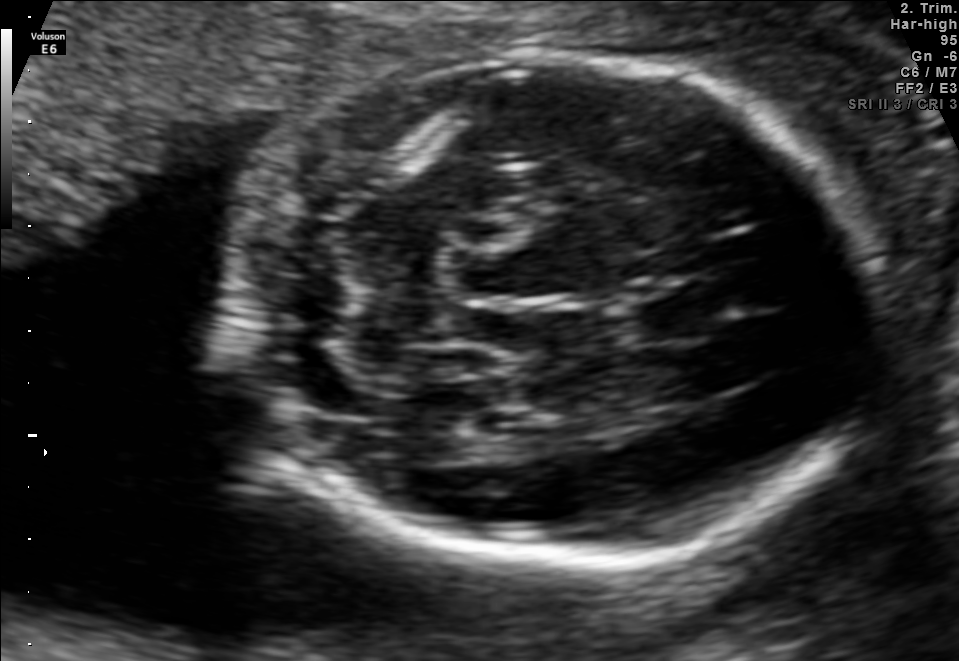
In this fetal brain, trans-cerebellum plane, give bounding boxes for the head outline, cavum septum pellucidum (CSP), and lateral ventricle (LV), where visible.

Head: [225,56,874,565]
CSP: [633,278,725,350]